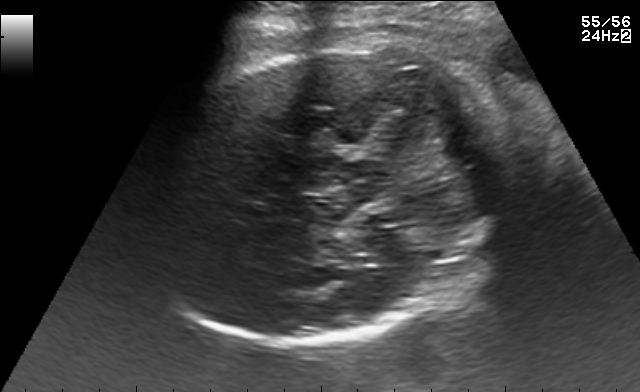
In this fetal brain, trans-cerebellum plane, give bounding boxes for the head outline, cavum septum pellucidum (CSP), and lateral ventricle (LV), where visible.

Head: [153,46,499,344]